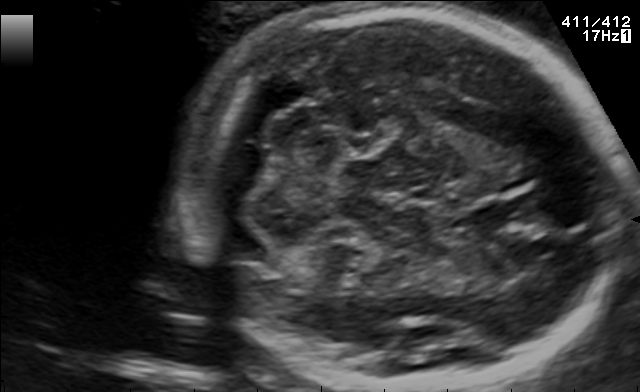
This is a 2D ultrasound frame. Does it show fetal abdomen, fetal brain, fetal femur, fetal thorax, maternal cervix, or other? If it's fetal brain and one of the three standard brain planes (trans-thalamic, trans-cerebellum, trans-ventricular), name which.

Fetal brain (trans-cerebellum plane)